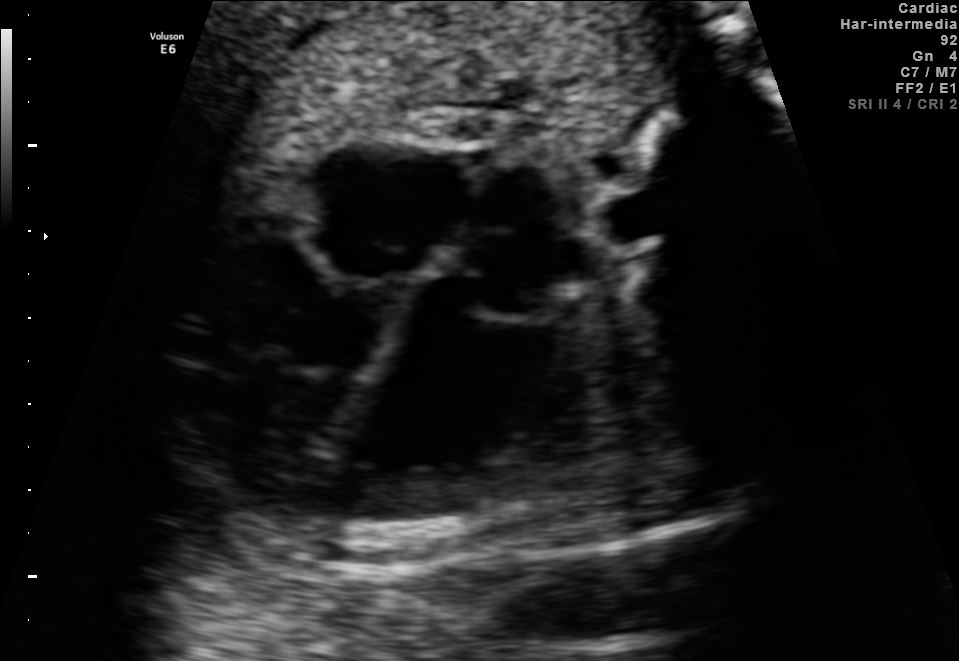
Which standard ultrasound plane is shown: fetal abdomen, fetal brain, fetal femur, fetal thorax, maternal cervix, or other? If it's fetal brain and one of the three standard brain planes (trans-thalamic, trans-cerebellum, trans-ventricular), name which.

Fetal thorax